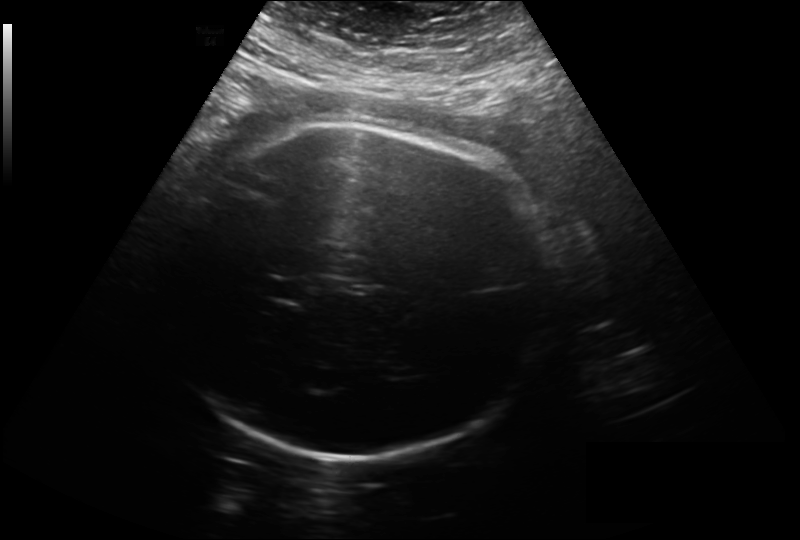
Fetal head ultrasound. Image width: 208.8 mm. Locate the cavum septum pellucidum.

CSP: [262,274,308,305]